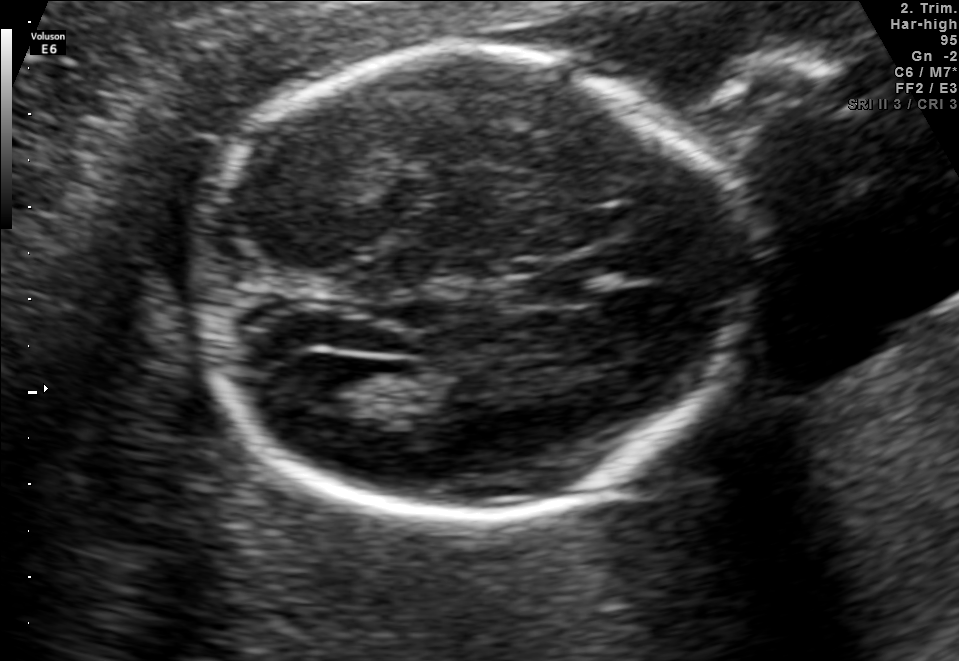
This is a 2D ultrasound frame. Does it show fetal abdomen, fetal brain, fetal femur, fetal thorax, maternal cervix, or other? If it's fetal brain and one of the three standard brain planes (trans-thalamic, trans-cerebellum, trans-ventricular), name which.

Fetal brain (trans-ventricular plane)